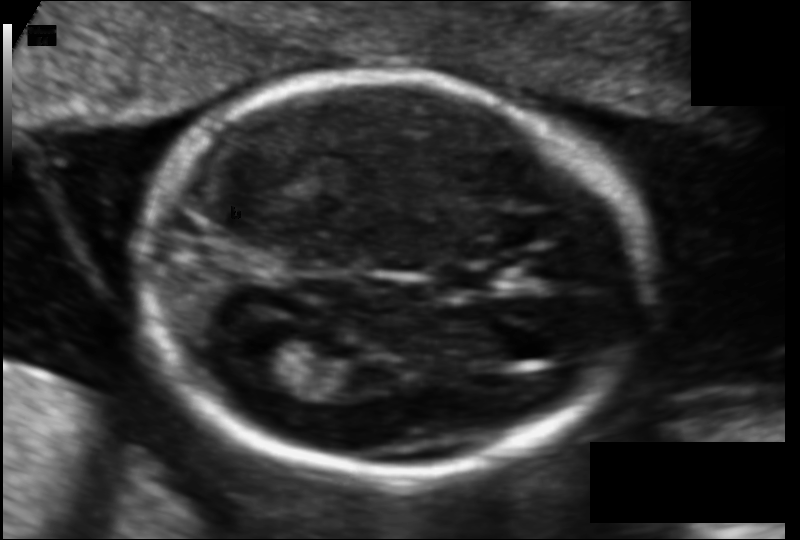
In this fetal head ultrasound, give the bounding box of the cavum septum pellucidum. Image width: 83.2 mm.

[434,265,501,292]